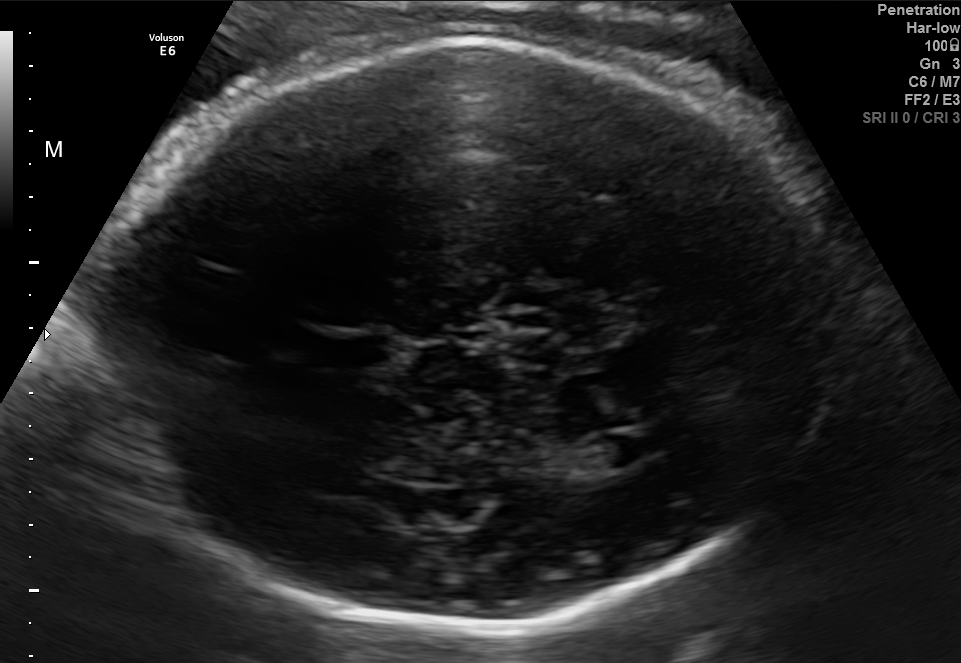
Fetal brain, trans-ventricular plane. Give [x1,y1,x2,y2] bounding boxes for each visible structure among: fetal head, CSP, LV.

Head: [87,31,870,634]